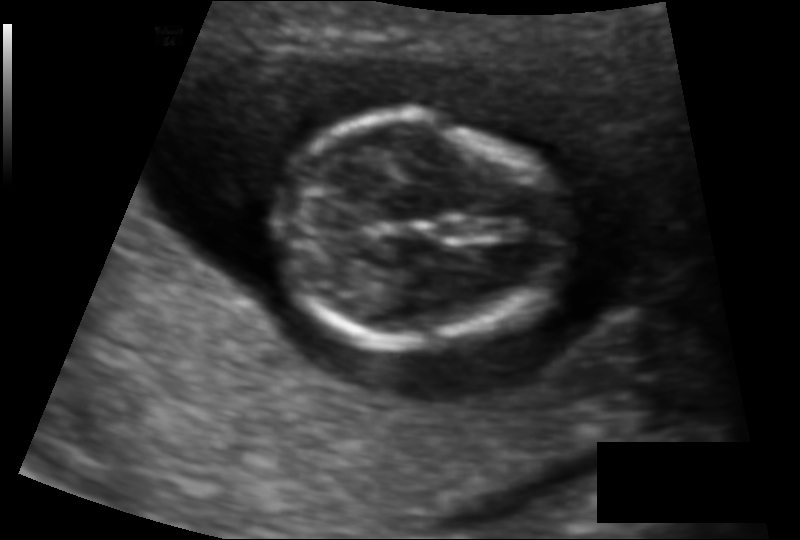
Fetal head ultrasound. Image width: 76.6 mm. Locate the fetal head and, if visible, the cavum septum pellucidum (CSP) and lateral ventricle (LV). Give bounding boxes as [x1,y1,x2,y2].

Head: [275,119,563,344]